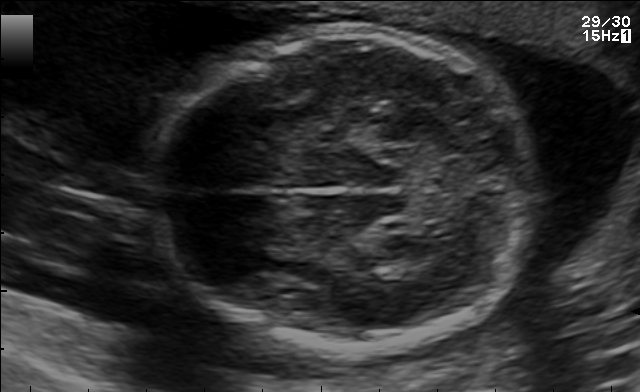
In this fetal brain, trans-thalamic plane, give bounding boxes for the head outline, cavum septum pellucidum (CSP), and lateral ventricle (LV), where visible.

Head: [151,31,538,350]